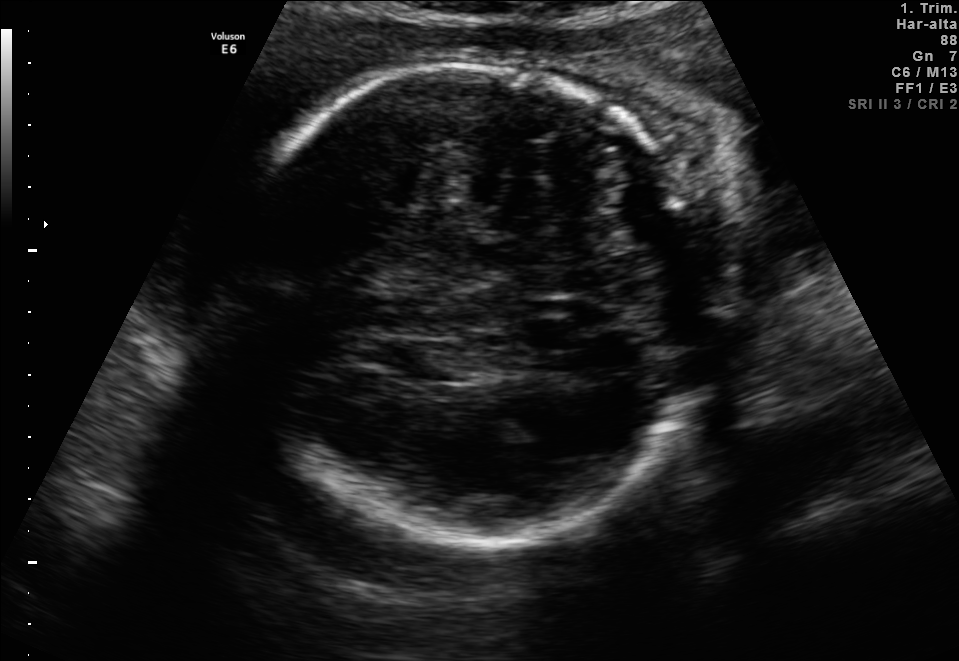
Fetal brain, trans-thalamic plane. Give [x1,y1,x2,y2] bounding boxes for each visible structure among: fetal head, CSP, LV.

Head: [227,63,708,544]